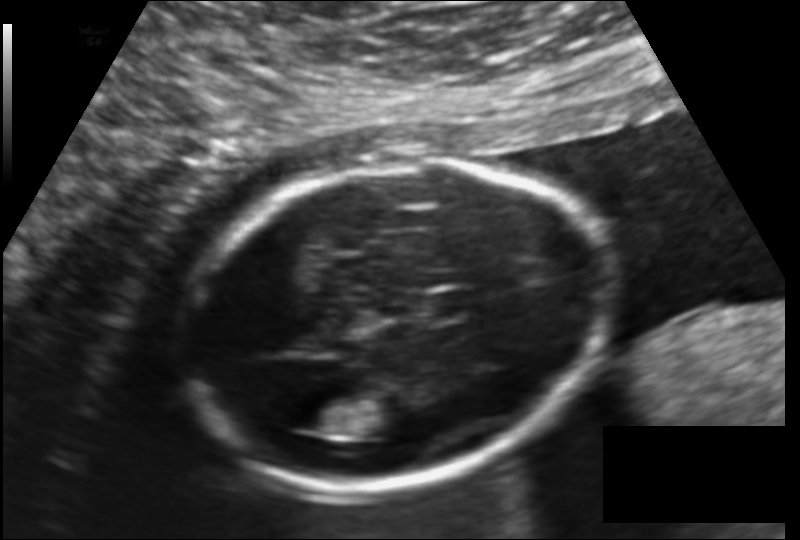
What is the fetal head circumference? Image width is 112.0 mm.

178.3 mm